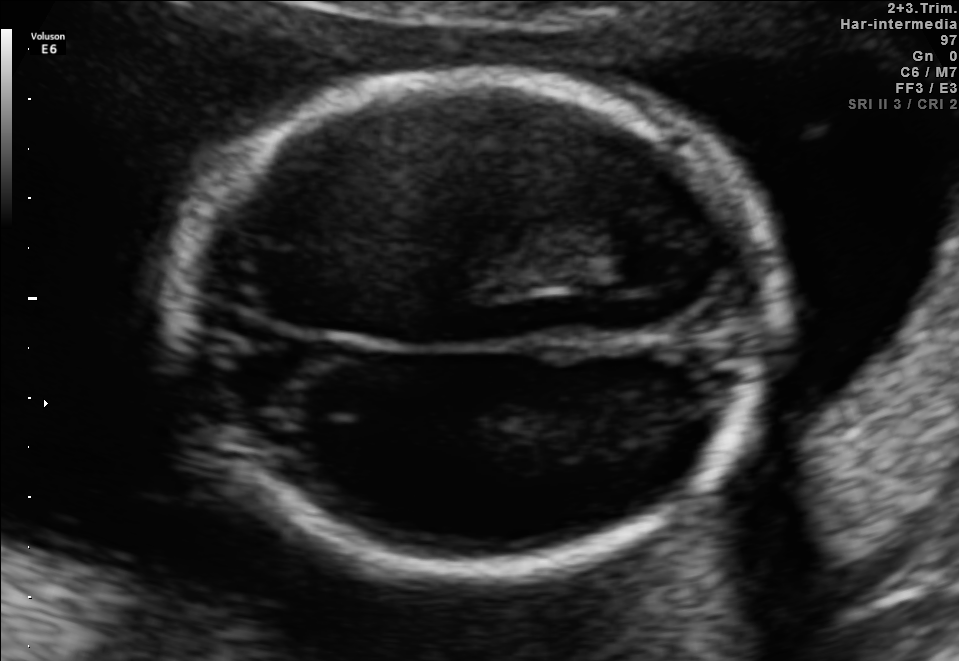
Fetal brain, trans-thalamic plane. Locate the fetal head.

Head: [175,79,780,574]